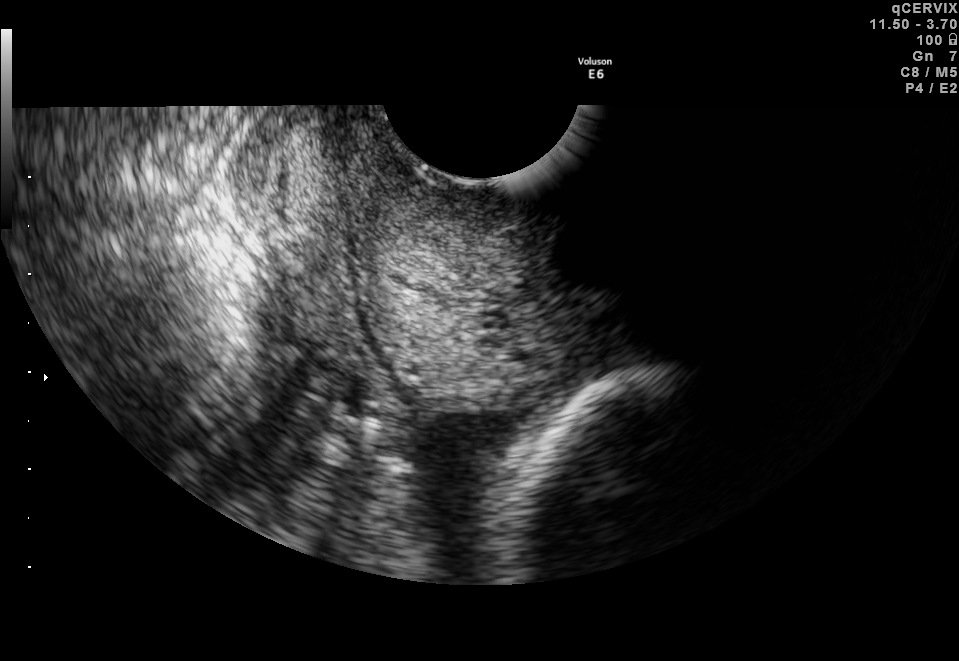
Identify the standard plane in this ultrasound image: fetal abdomen, fetal brain, fetal femur, fetal thorax, maternal cervix, or other. If it's fetal brain and one of the three standard brain planes (trans-thalamic, trans-cerebellum, trans-ventricular), name which.

Maternal cervix